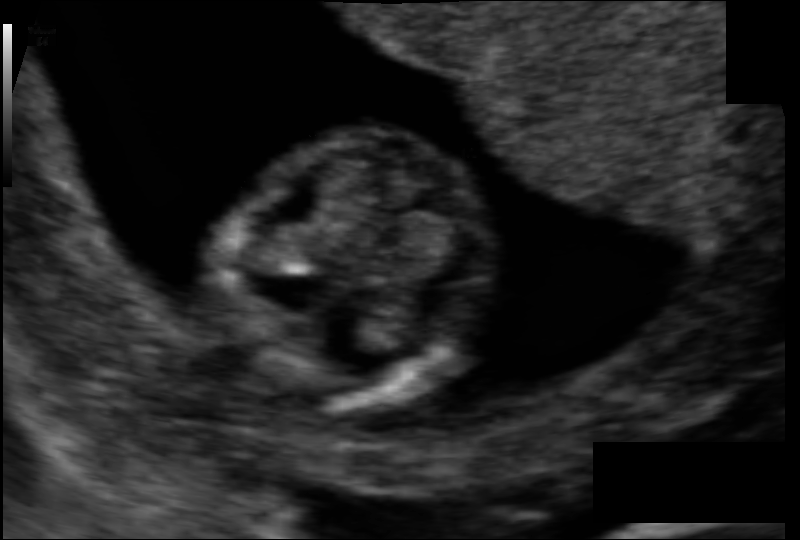
In this fetal head ultrasound, give the bounding box of the fetal head. Image width: 61.7 mm.

[221,130,494,408]